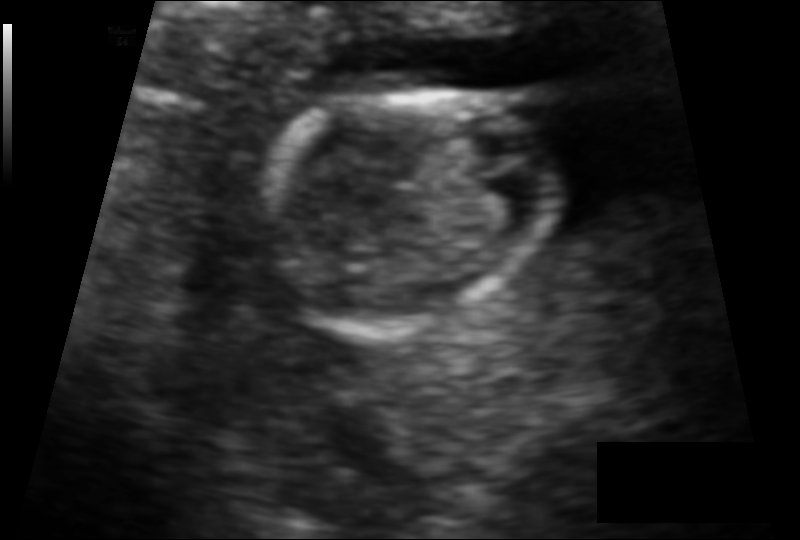
Fetal head ultrasound. Image width: 73.2 mm. Where is the fetal head?

Head bounding box: [254,91,559,325]